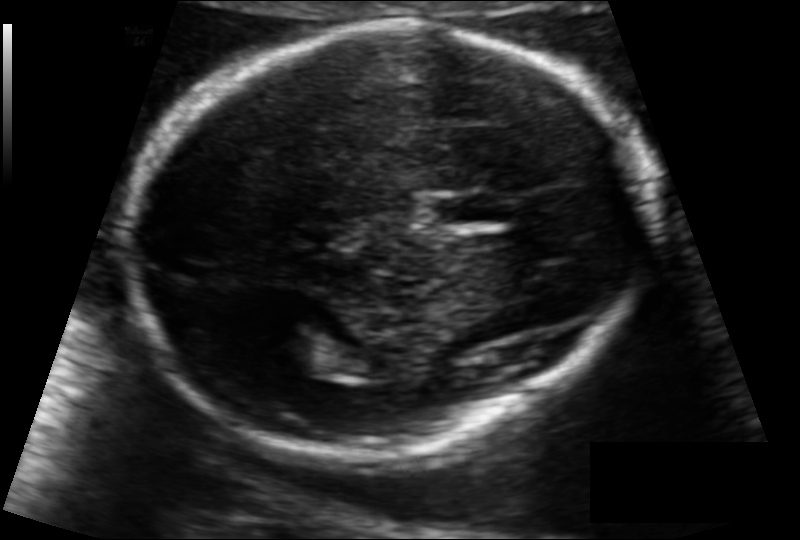
In this fetal head ultrasound, give the bounding box of the fetal head. Image width: 88.7 mm.

[125,22,647,453]